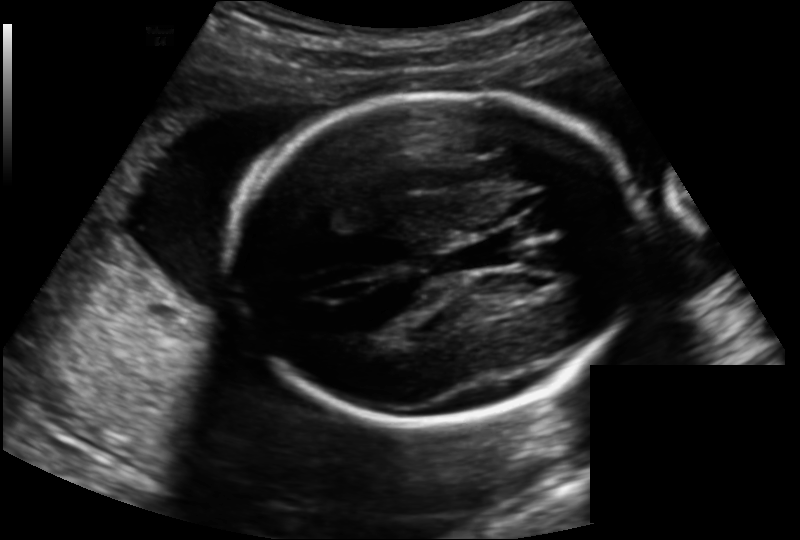
In this fetal head ultrasound, give bounding boxes for the head outline, cavum septum pellucidum (CSP), and lateral ventricle (LV), where visible. Image width: 130.7 mm.

Head: [233,94,646,422]